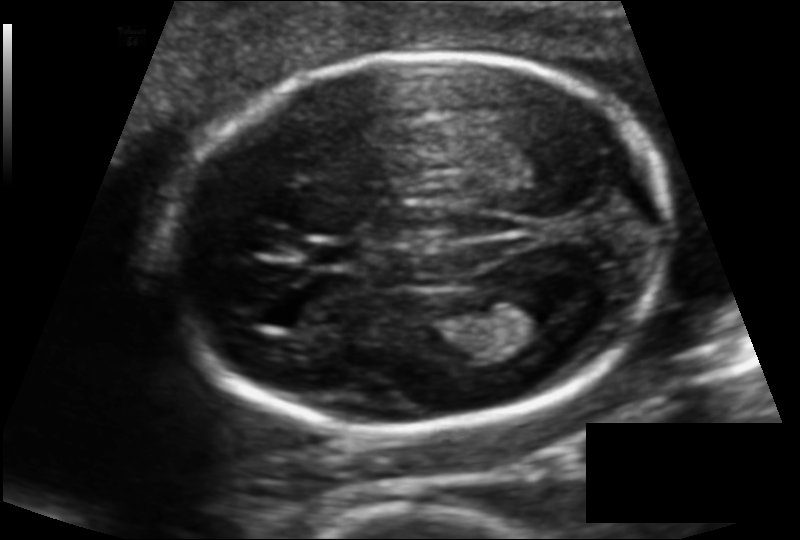
Fetal head ultrasound. Image width: 95.8 mm. Give [x1,y1,x2,y2] bounding boxes for each visible structure among: fetal head, CSP, LV.

Head: [171,51,672,431]
CSP: [307,242,360,268]
Lateral ventricle: [482,269,580,352]